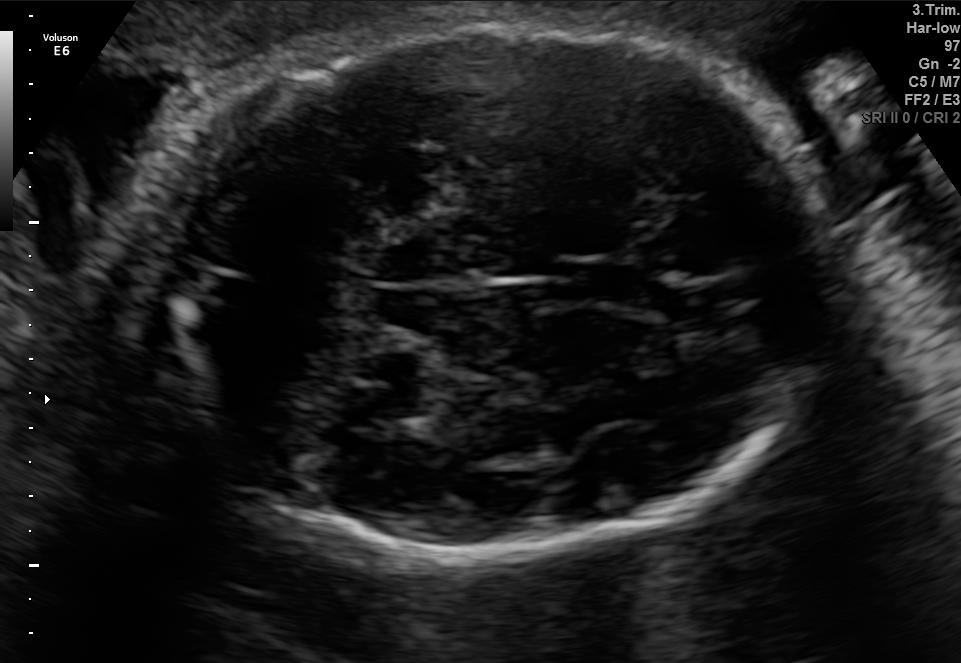
Fetal brain, trans-cerebellum plane. Where is the cavum septum pellucidum?

CSP bounding box: [571,255,658,312]